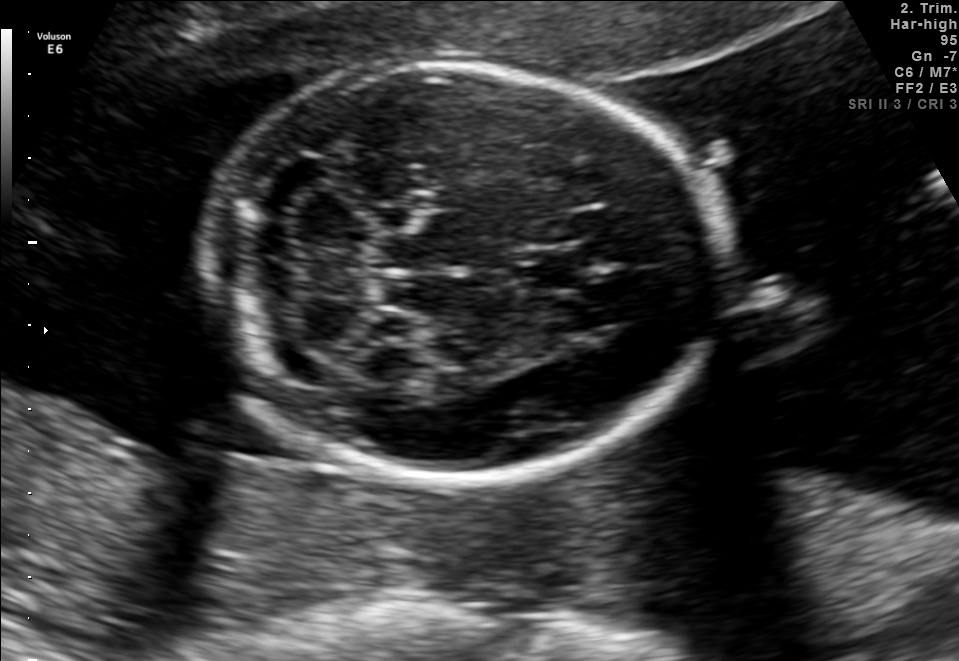
Fetal brain, trans-cerebellum plane. Locate the fetal head and, if visible, the cavum septum pellucidum (CSP) and lateral ventricle (LV). Give bounding boxes as [x1,y1,x2,y2].

Head: [207,68,724,481]
CSP: [519,245,586,294]